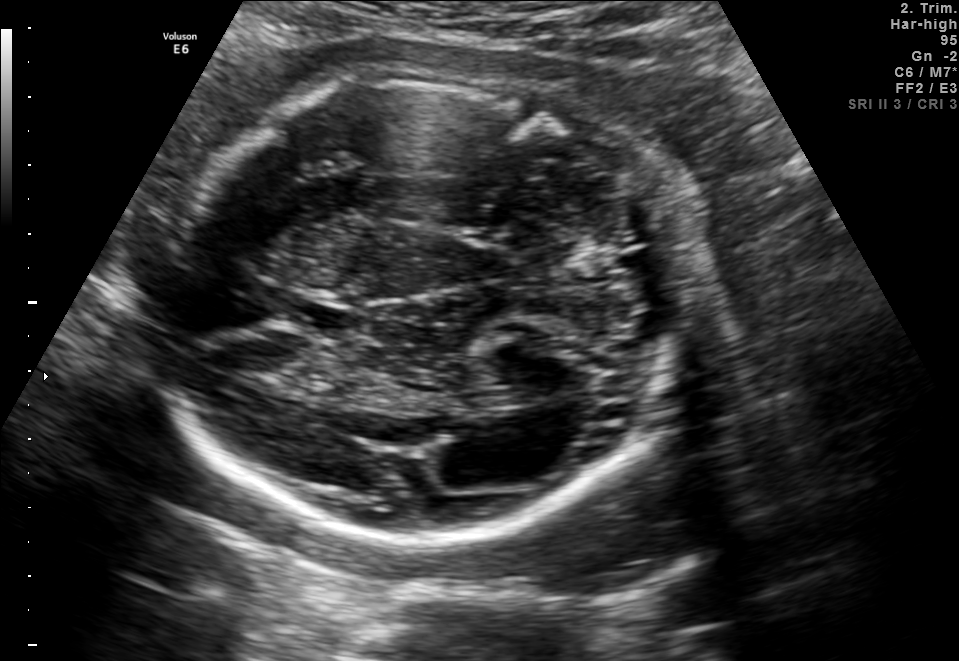
Identify the standard plane in this ultrasound image: fetal abdomen, fetal brain, fetal femur, fetal thorax, maternal cervix, or other. If it's fetal brain and one of the three standard brain planes (trans-thalamic, trans-cerebellum, trans-ventricular), name which.

Fetal brain (trans-thalamic plane)